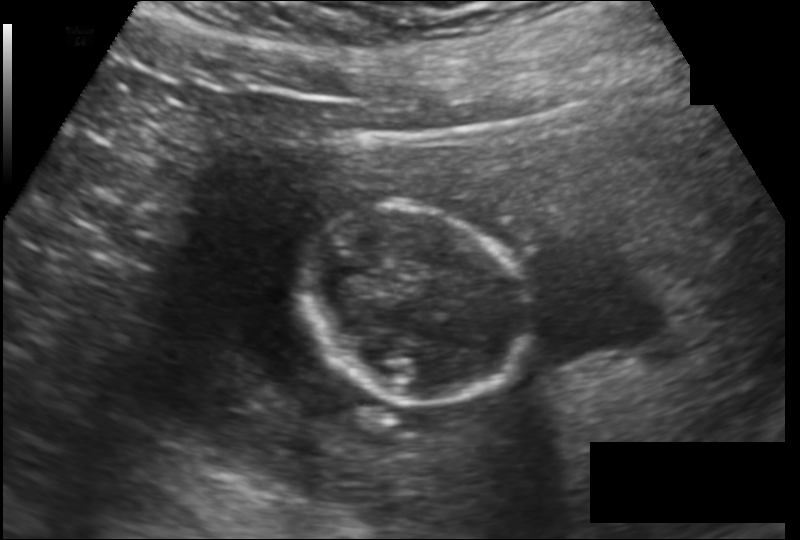
Estimate the fetal head circumference from this 2D ultrasound. Image width: 119.2 mm.

Head circumference: 105.6 mm.